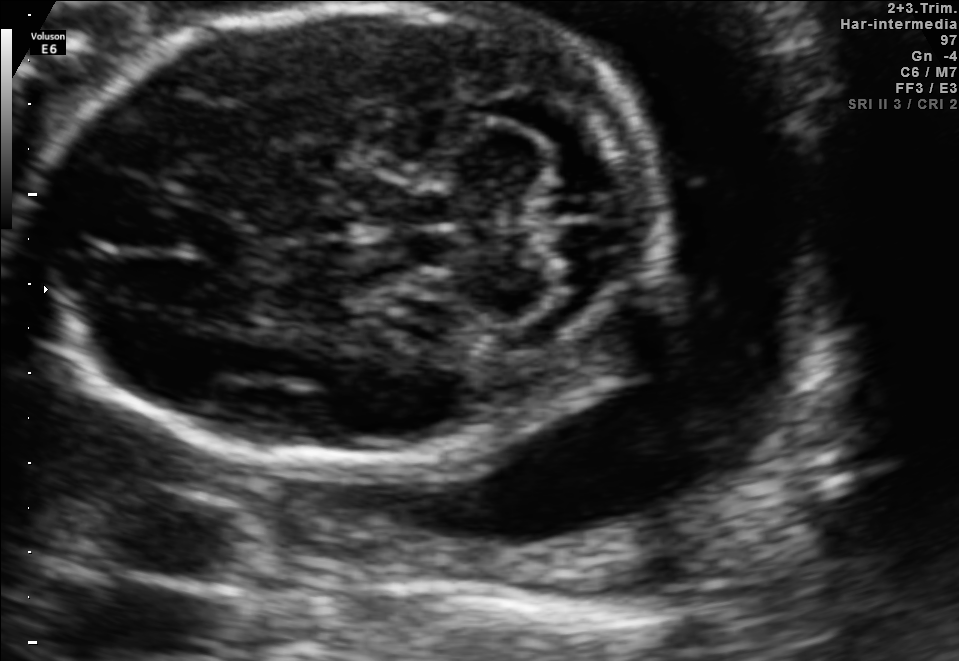
In this fetal brain, trans-cerebellum plane, give the bounding box of the fetal head.

[39,3,664,472]